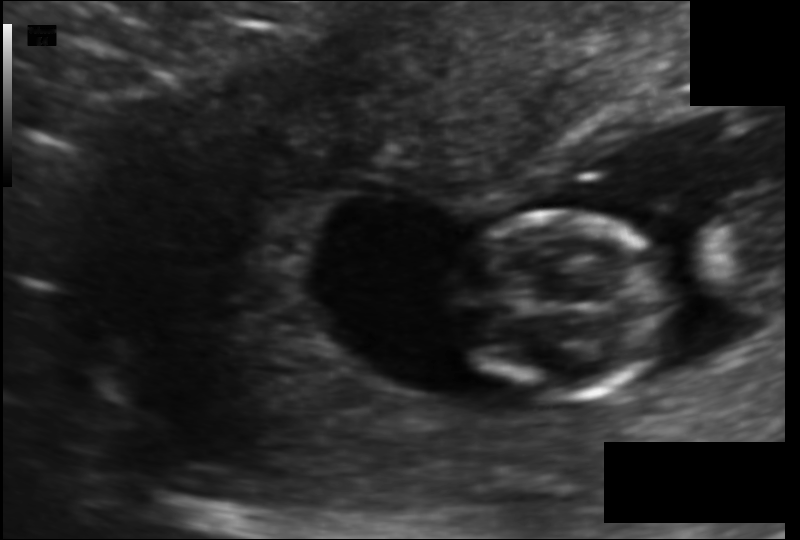
Fetal head ultrasound. Image width: 82.9 mm. Give [x1,y1,x2,y2] bounding boxes for each visible structure among: fetal head, CSP, LV.

Head: [450,212,670,400]